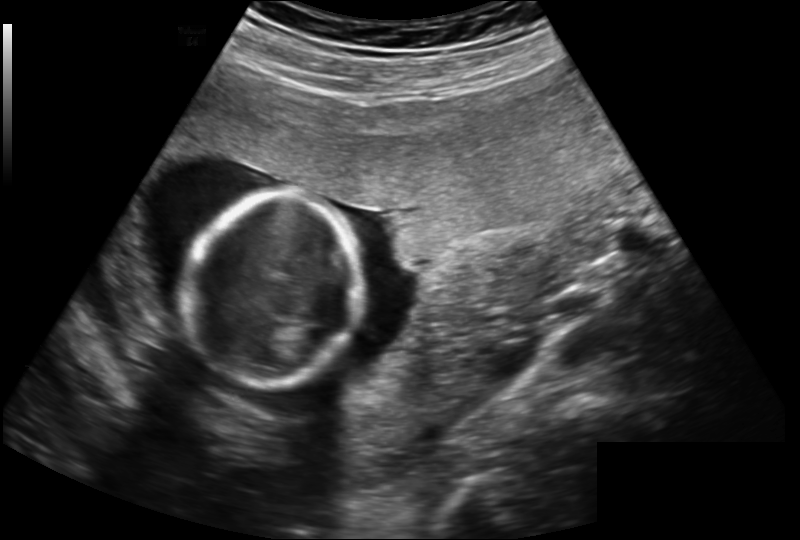
What is the fetal head circumference? Image width is 161.5 mm.

120.1 mm